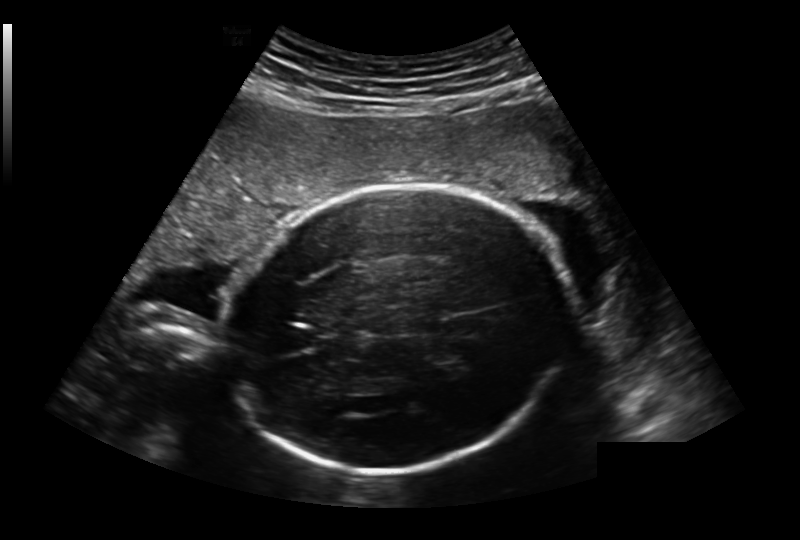
Fetal head ultrasound. Image width: 188.6 mm. Locate the fetal head.

Head: [227,184,571,472]